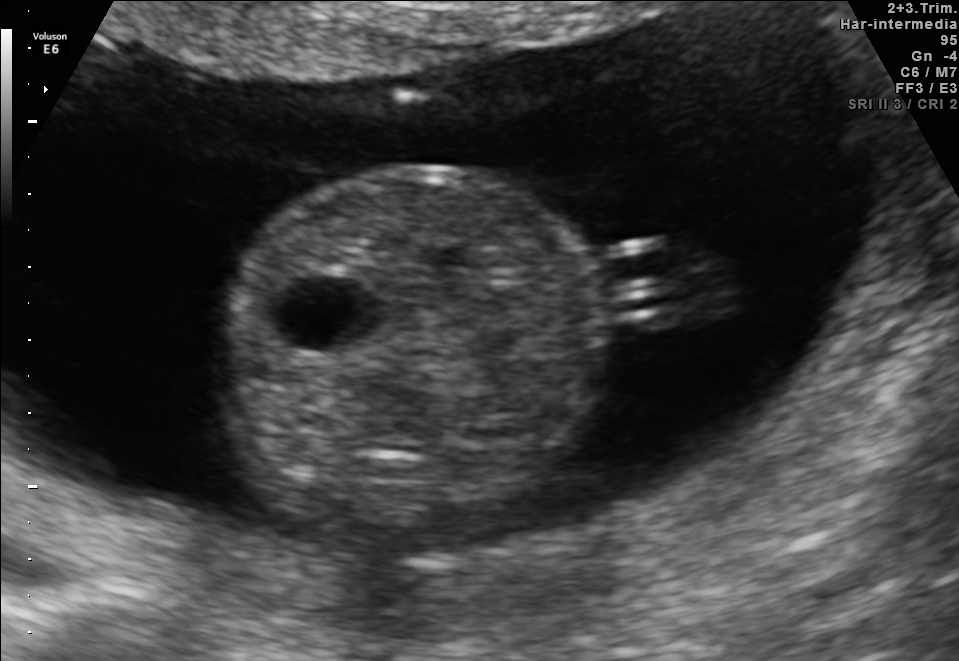
Classify this ultrasound image as one of these — fetal abdomen, fetal brain, fetal femur, fetal thorax, maternal cervix, or other. If it's fetal brain and one of the three standard brain planes (trans-thalamic, trans-cerebellum, trans-ventricular), name which.

Fetal abdomen